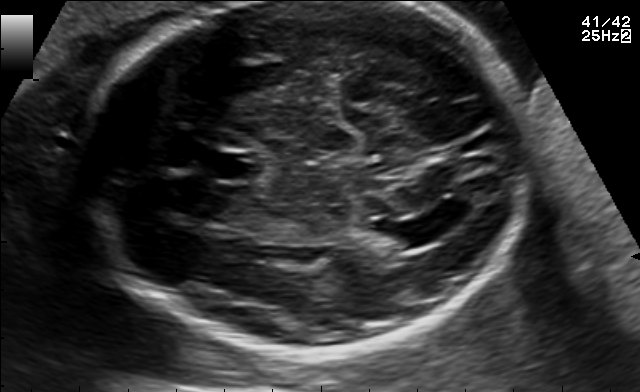
In this fetal brain, trans-ventricular plane, give the bounding box of the lateral ventricle.

[377,211,445,258]